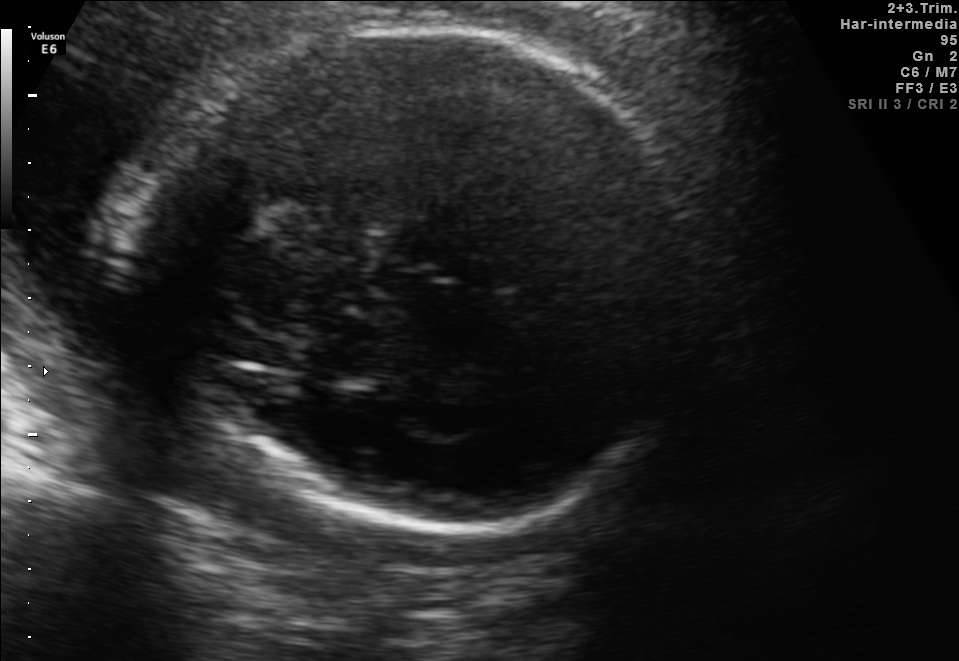
In this fetal brain, trans-thalamic plane, give the bounding box of the fetal head.

[135,22,698,531]